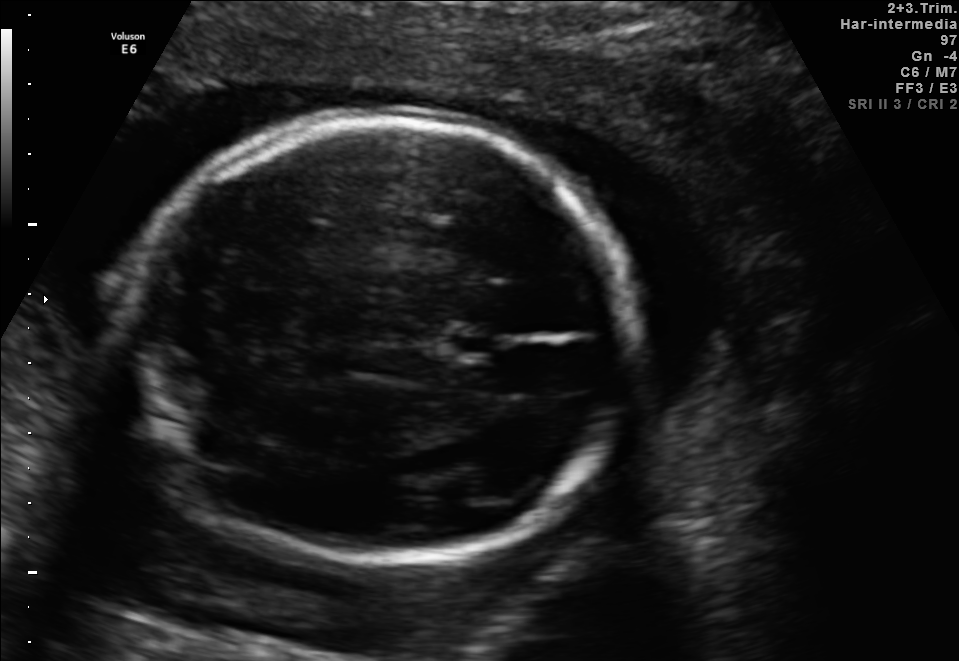
Fetal brain, trans-thalamic plane. Locate the fetal head.

Head: [128,115,633,558]